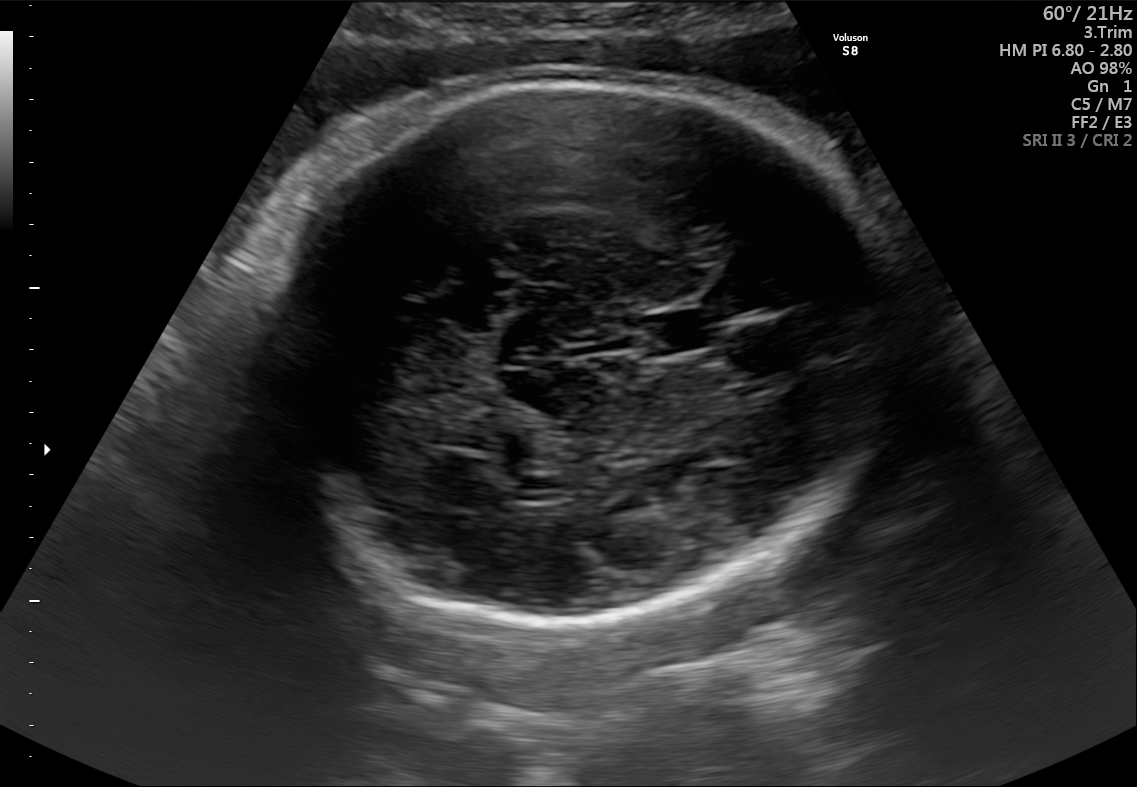
In this fetal brain, trans-thalamic plane, give the bounding box of the cavum septum pellucidum.

[641,302,731,359]